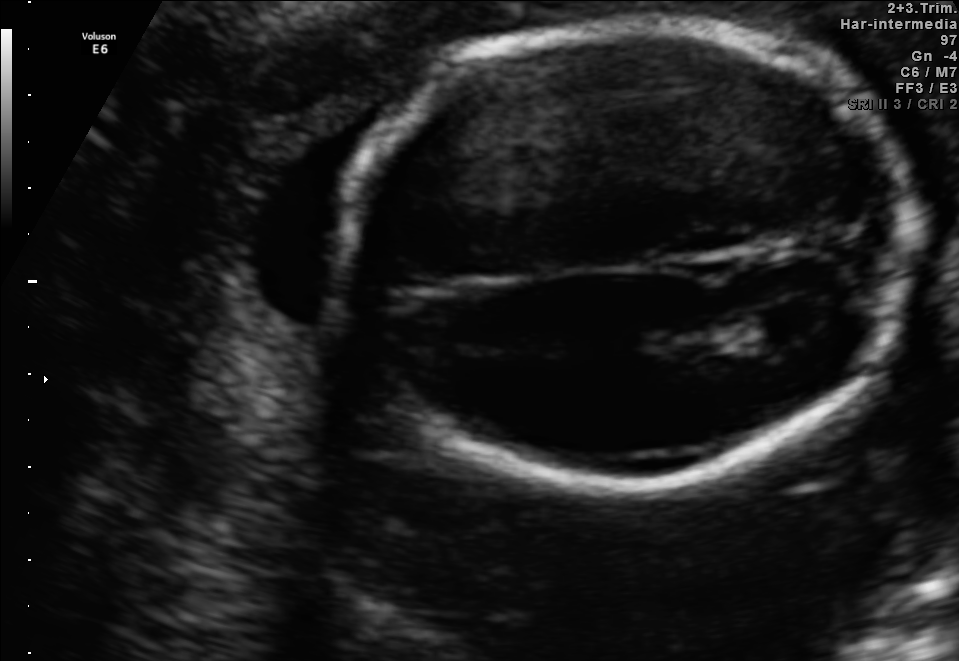
In this fetal brain, trans-ventricular plane, give bounding boxes for the head outline, cavum septum pellucidum (CSP), and lateral ventricle (LV), where visible.

Head: [330,11,923,502]